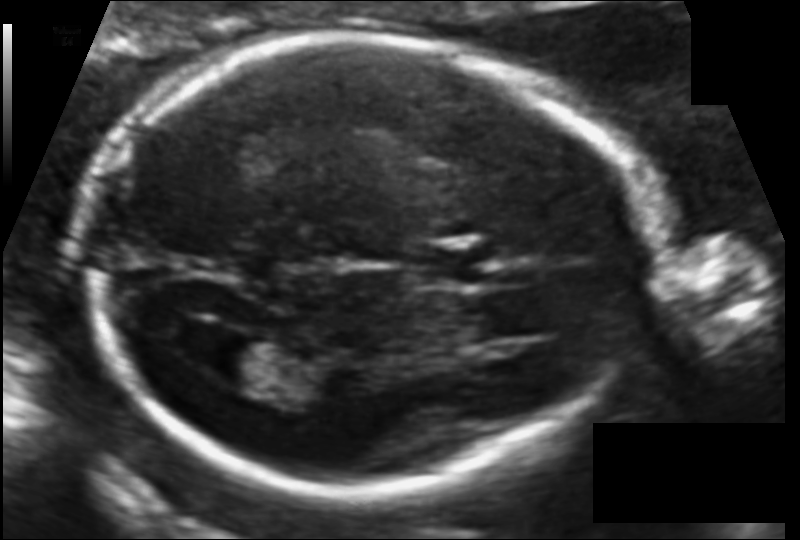
What is the fetal head circumference? Image width is 87.0 mm.

179.0 mm